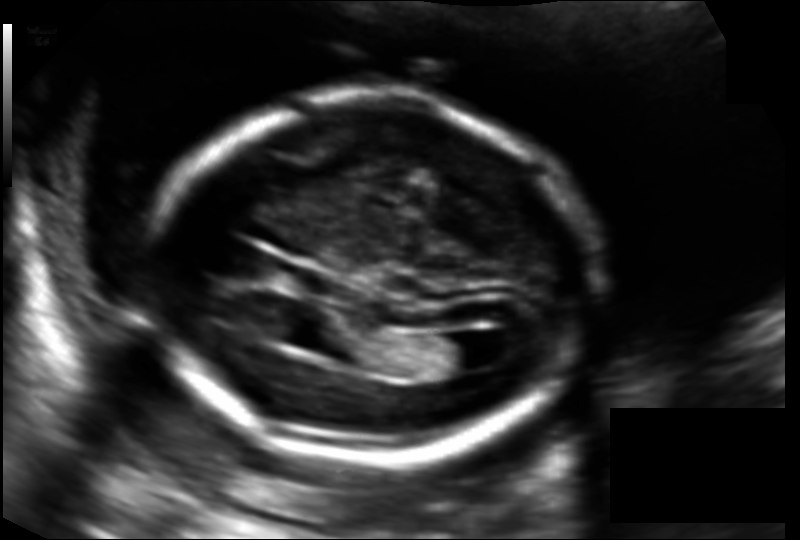
Estimate the fetal head circumference from this 2D ultrasound.

Head circumference: 174.8 mm (image width 104.2 mm).